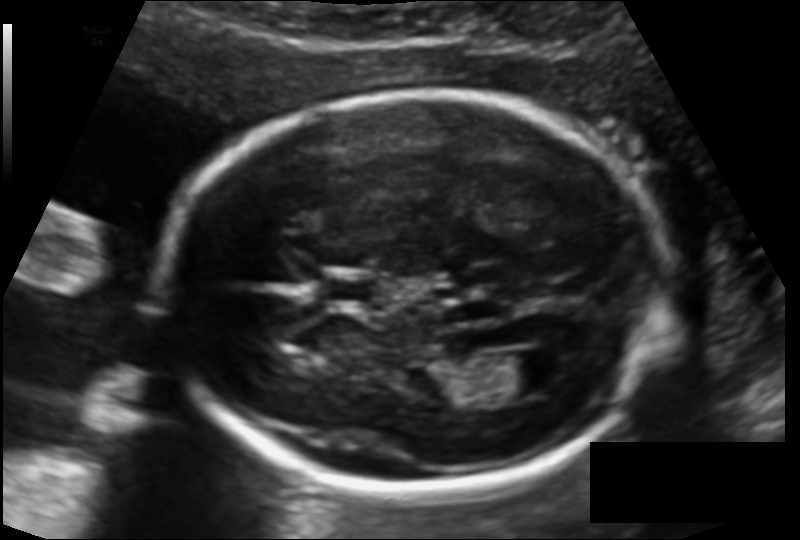
In this fetal head ultrasound, give the bounding box of the fetal head. Image width: 101.2 mm.

[169,93,663,491]